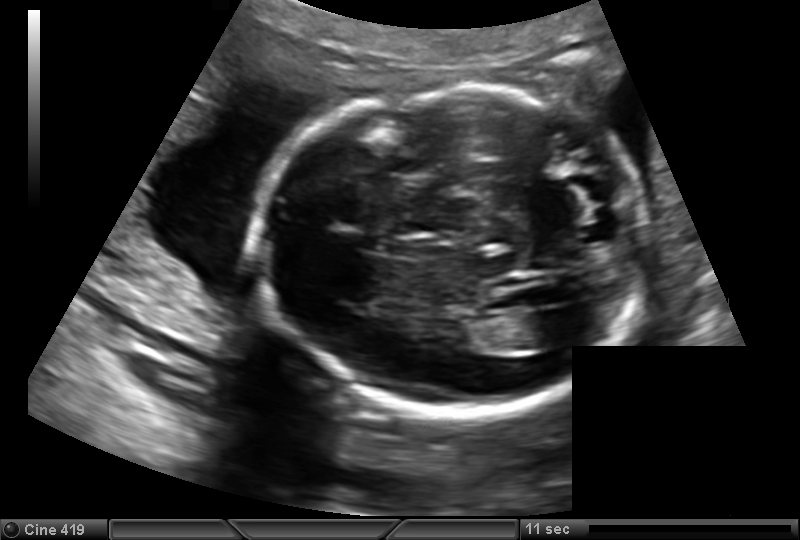
Fetal head ultrasound. Image width: 120.7 mm. Locate the fetal head.

Head: [257,87,647,414]